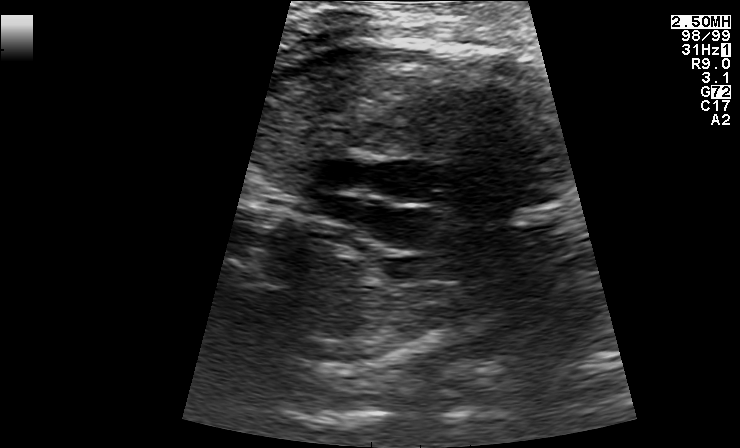
This is a 2D ultrasound frame. Does it show fetal abdomen, fetal brain, fetal femur, fetal thorax, maternal cervix, or other? If it's fetal brain and one of the three standard brain planes (trans-thalamic, trans-cerebellum, trans-ventricular), name which.

Other